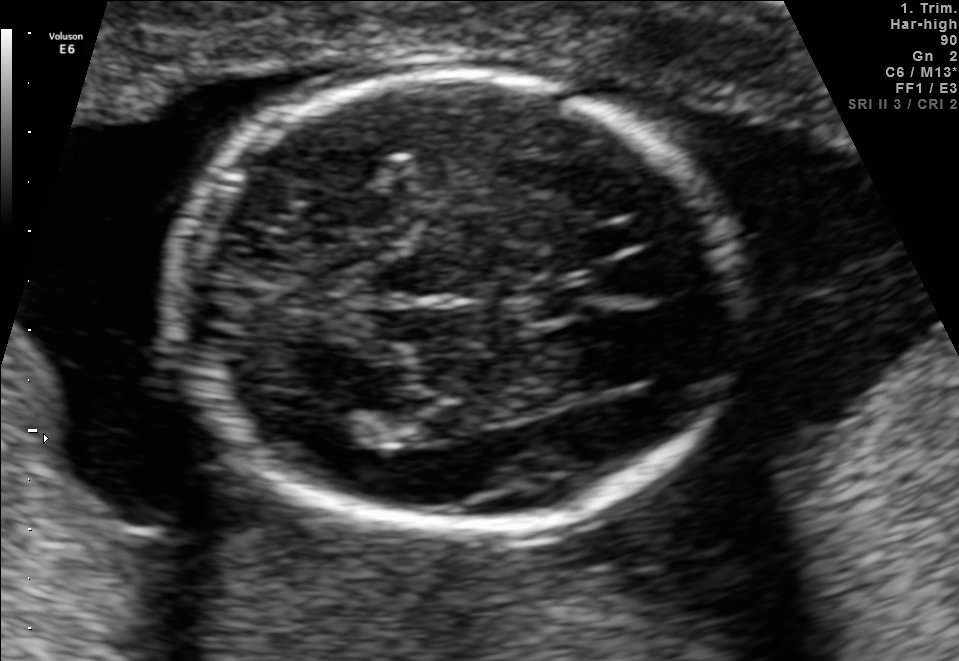
Fetal brain, trans-thalamic plane. Locate the fetal head and, if visible, the cavum septum pellucidum (CSP) and lateral ventricle (LV). Give bounding boxes as [x1,y1,x2,y2].

Head: [168,75,739,526]
CSP: [525,275,593,324]
Lateral ventricle: [312,409,395,447]